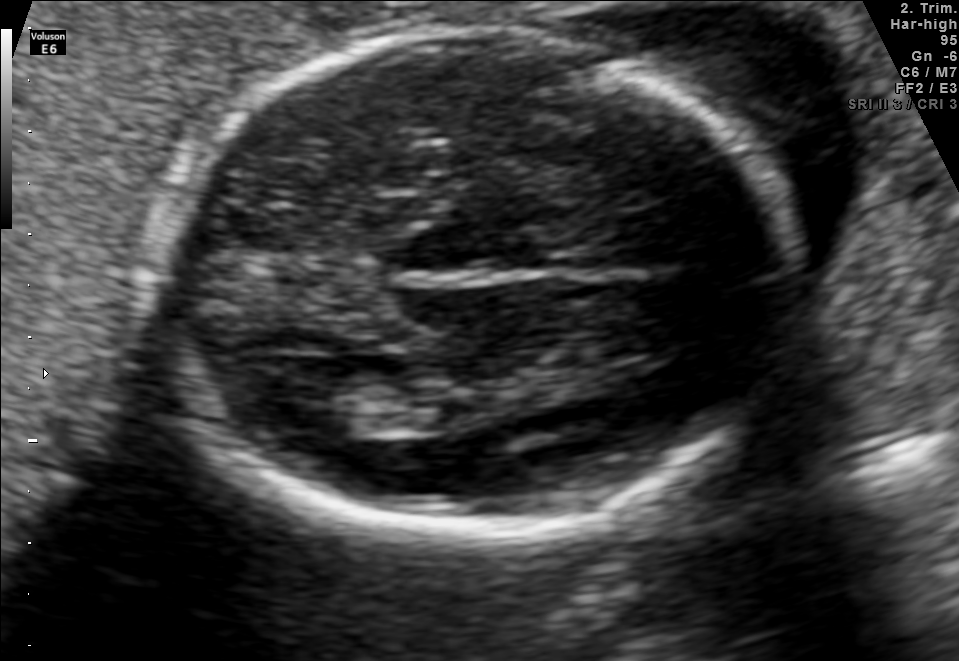
This is a 2D ultrasound frame. Does it show fetal abdomen, fetal brain, fetal femur, fetal thorax, maternal cervix, or other? If it's fetal brain and one of the three standard brain planes (trans-thalamic, trans-cerebellum, trans-ventricular), name which.

Fetal brain (trans-thalamic plane)